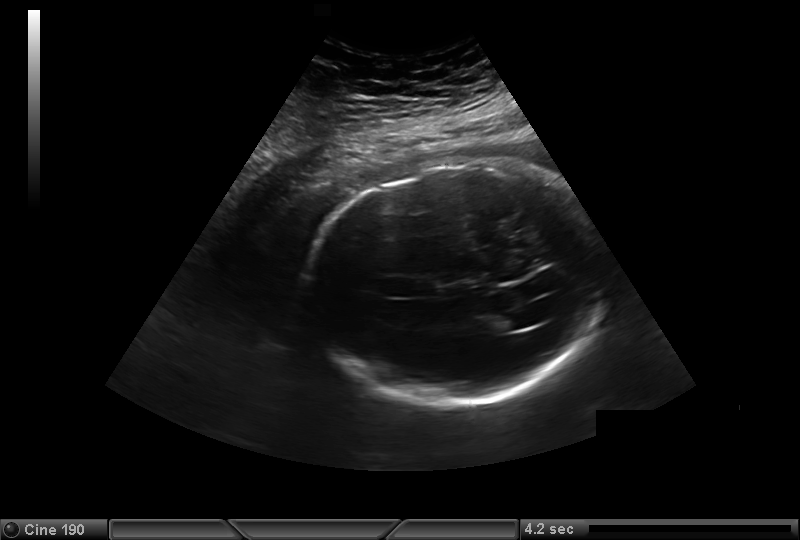
Measure the fetal head circumference shown in this ultrasound image. Image width: 258.3 mm.

Head circumference: 283.5 mm.